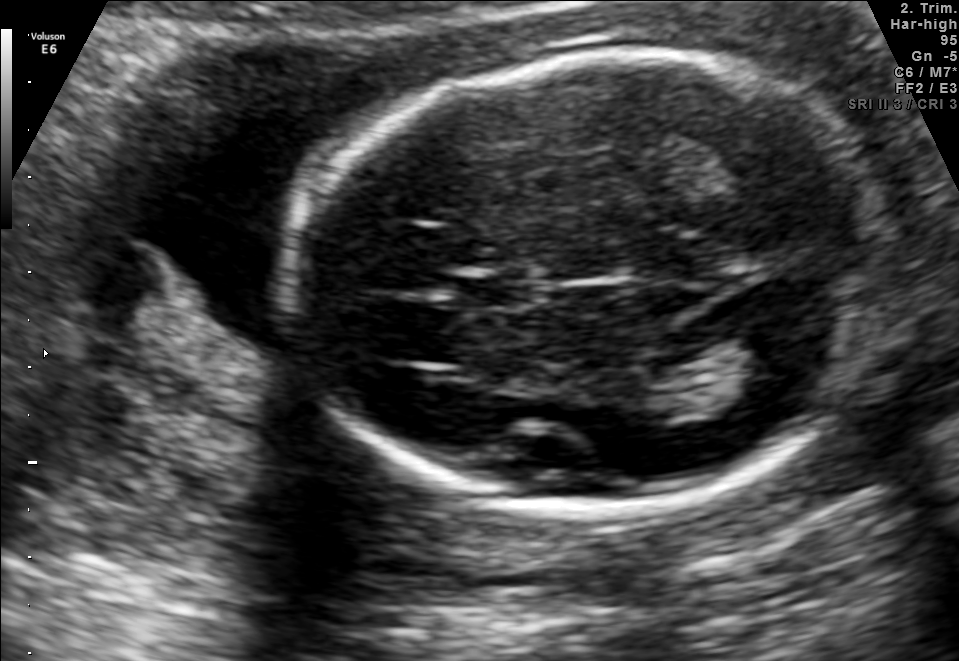
Fetal brain, trans-thalamic plane. Give [x1,y1,x2,y2] bounding boxes for each visible structure among: fetal head, CSP, LV.

Head: [290,53,885,518]
CSP: [461,278,529,306]
Lateral ventricle: [692,330,820,418]